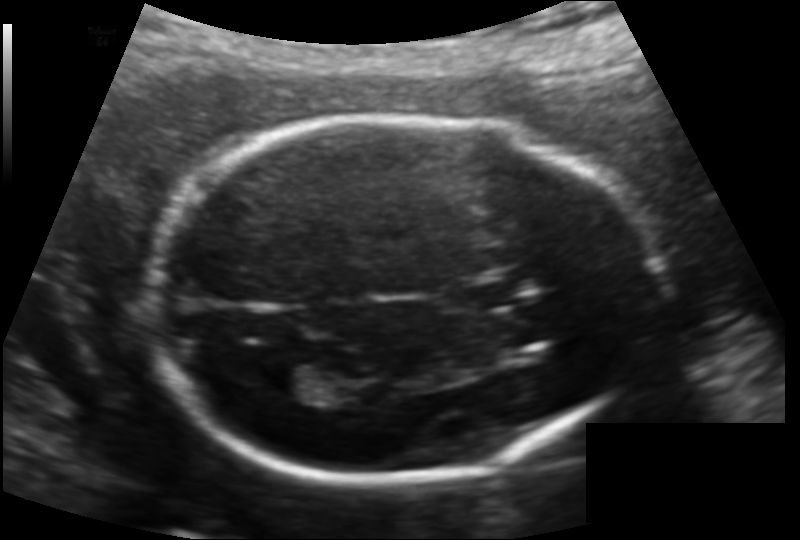
In this fetal head ultrasound, give the bounding box of the cavum septum pellucidum. Image width: 105.6 mm.

[459,264,537,316]